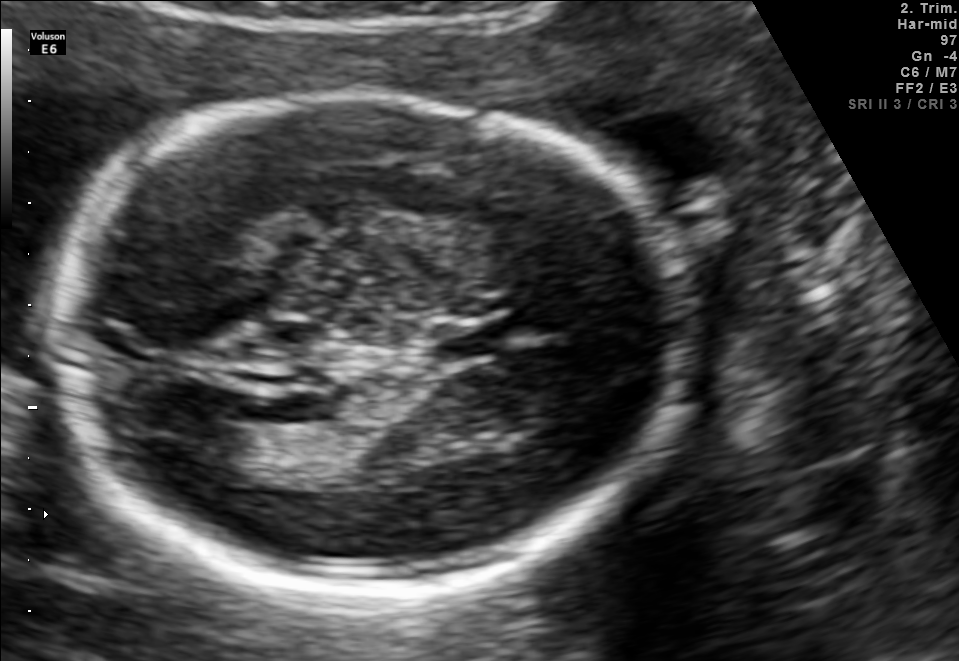
Fetal brain, trans-thalamic plane. Where is the lateral ventricle?

Lateral ventricle bounding box: [173,424,257,485]